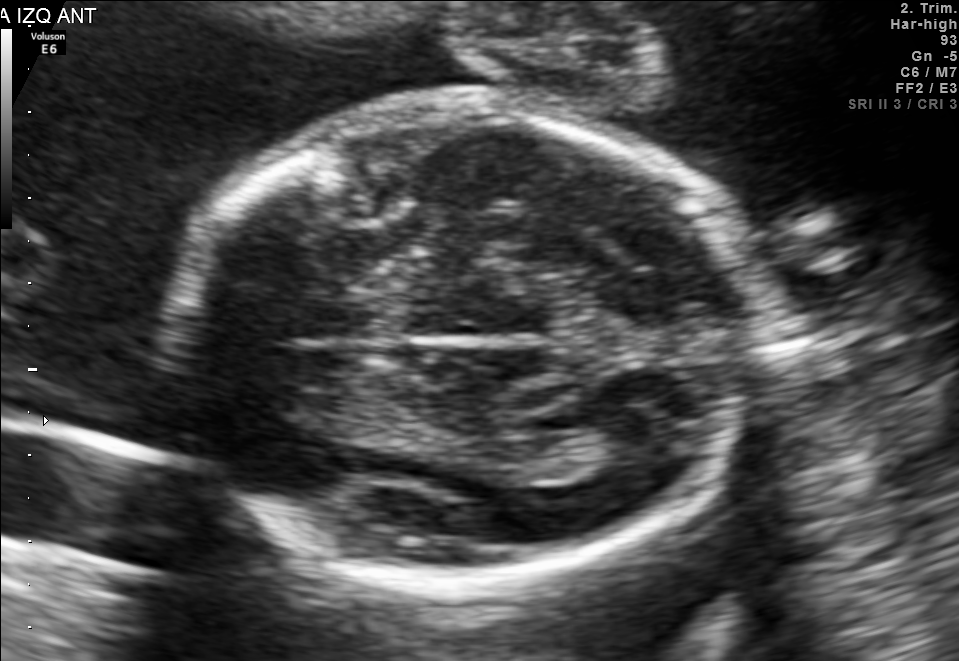
In this fetal brain, trans-thalamic plane, give the bounding box of the lateral ventricle.

[559,422,657,480]